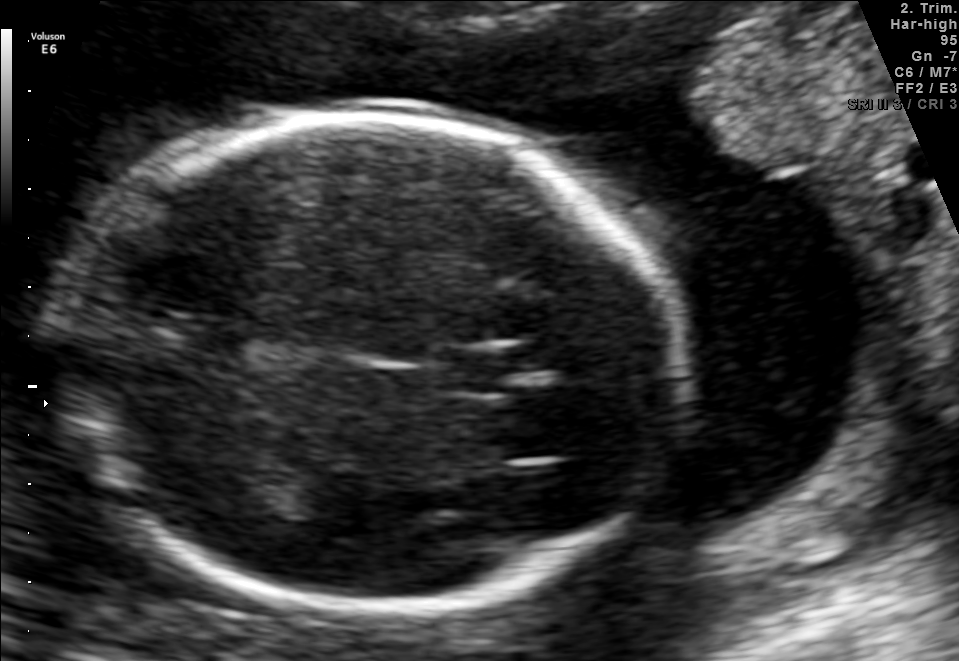
In this fetal brain, trans-thalamic plane, give bounding boxes for the head outline, cavum septum pellucidum (CSP), and lateral ventricle (LV), where visible.

Head: [63,119,684,612]
CSP: [439,349,516,394]